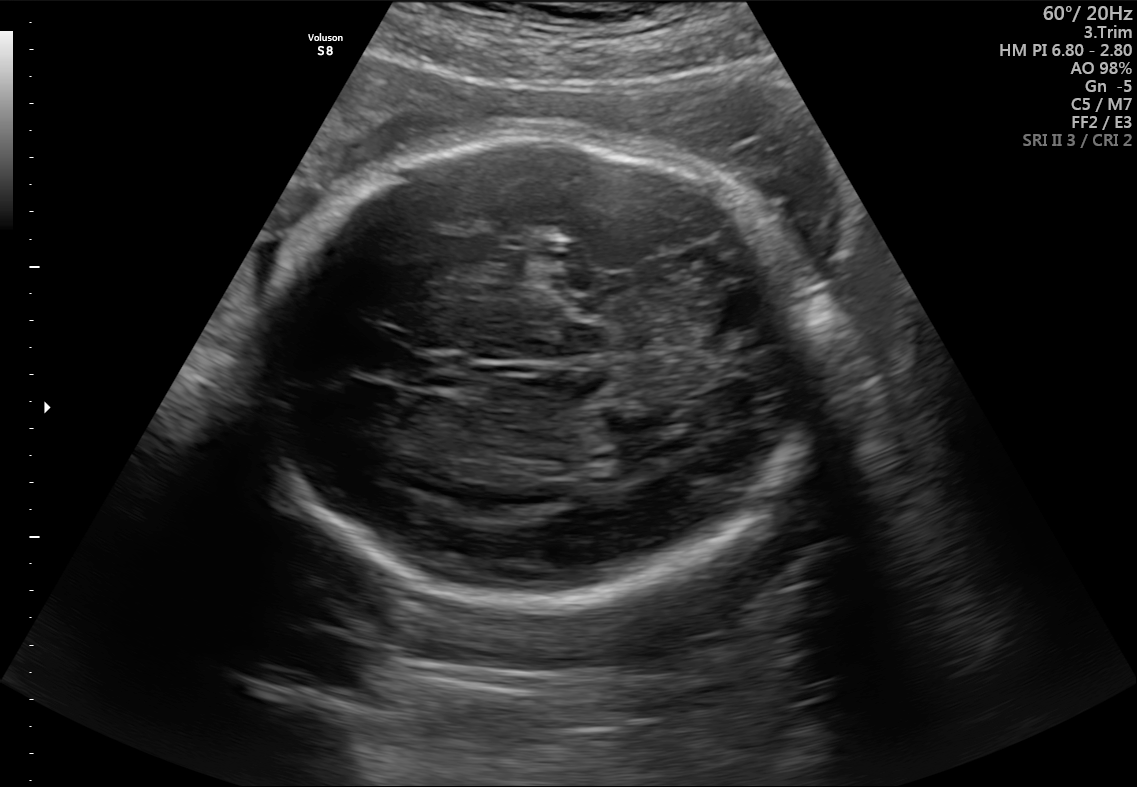
Fetal brain, trans-thalamic plane. Locate the cavum septum pellucidum.

CSP: [398,351,458,394]